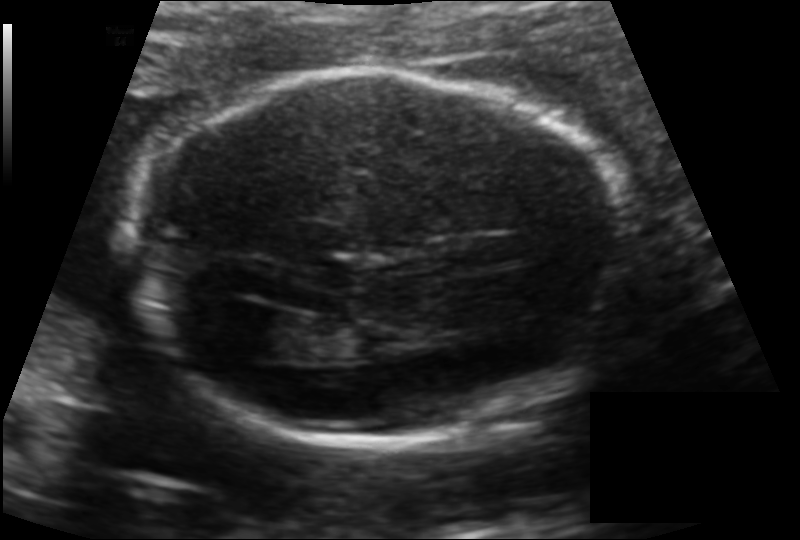
What is the fetal head circumference? Image width is 107.1 mm.

189.3 mm